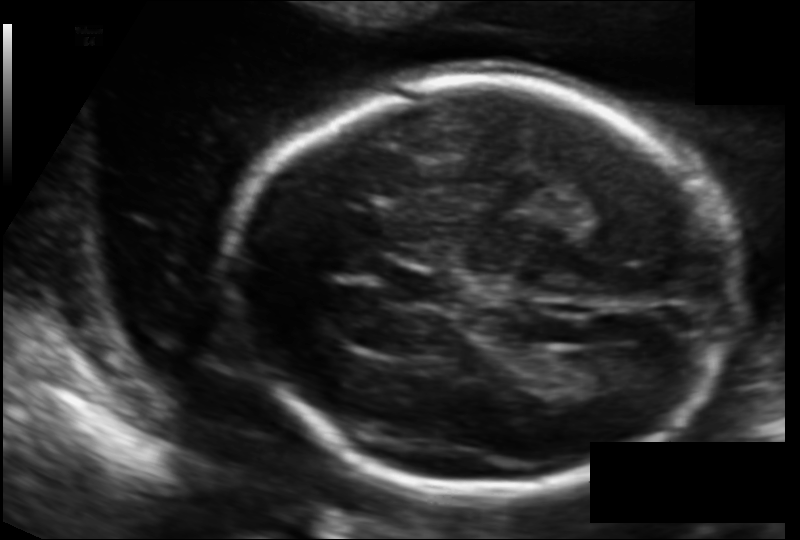
Fetal head ultrasound. Image width: 100.4 mm. Where is the fetal head?

Head bounding box: [225,78,737,494]